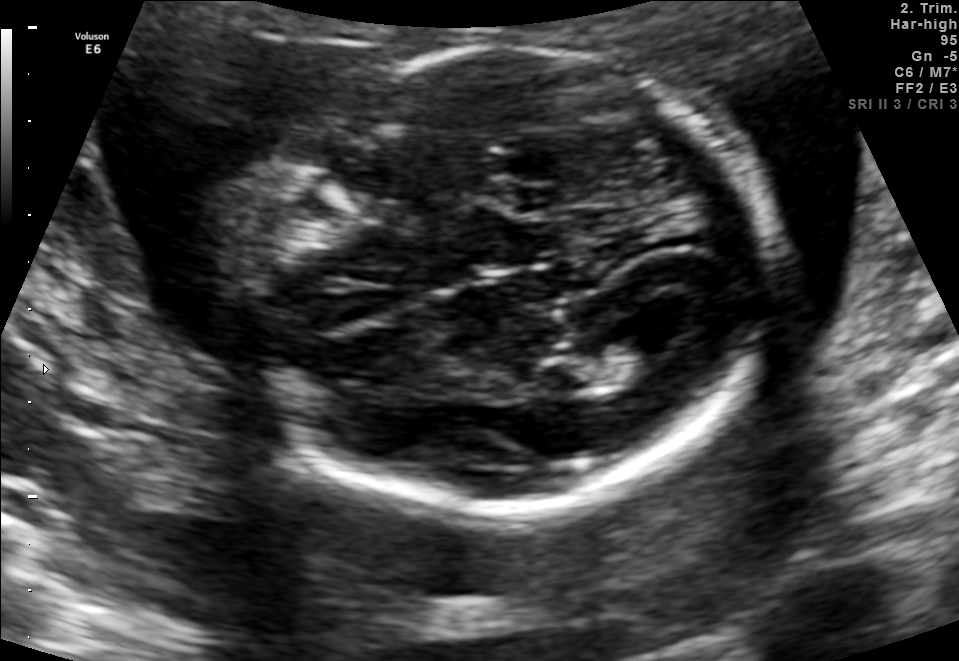
In this fetal brain, trans-ventricular plane, give the bounding box of the fetal head.

[216,42,787,519]